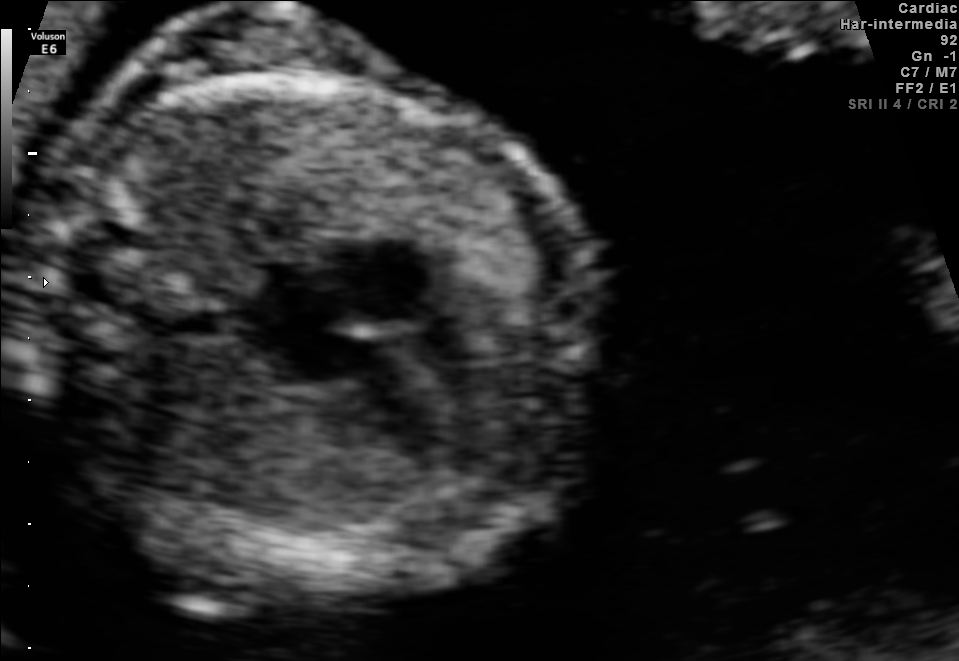
Which standard ultrasound plane is shown: fetal abdomen, fetal brain, fetal femur, fetal thorax, maternal cervix, or other? If it's fetal brain and one of the three standard brain planes (trans-thalamic, trans-cerebellum, trans-ventricular), name which.

Fetal thorax